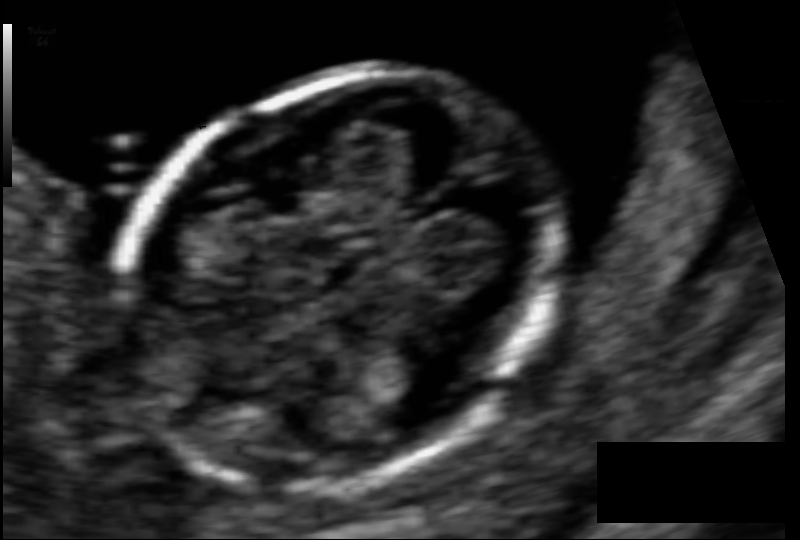
Fetal head ultrasound. Image width: 48.5 mm. Where is the fetal head?

Head bounding box: [114,74,564,481]